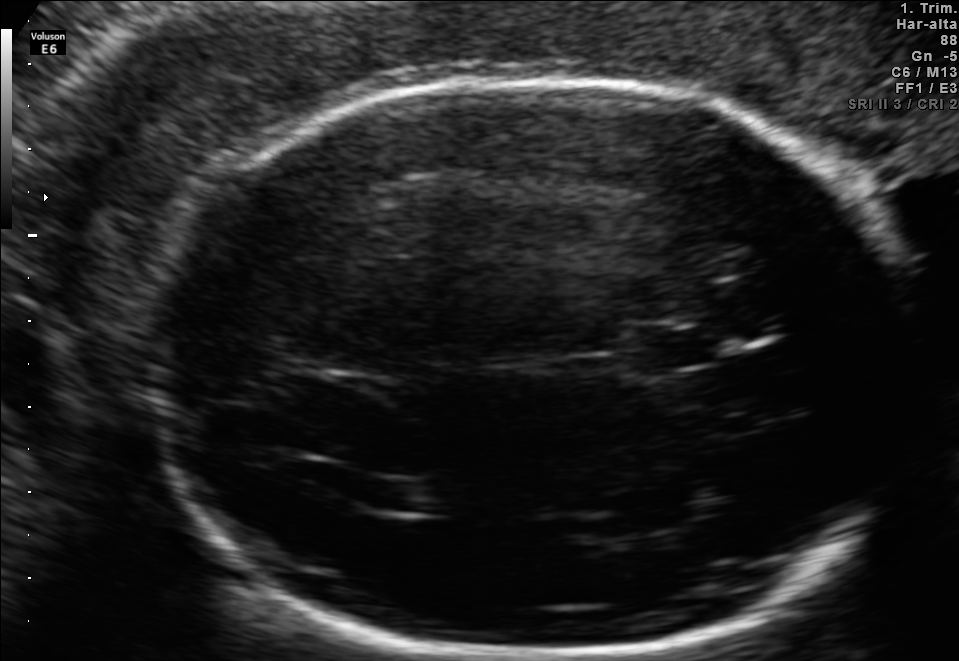
Fetal brain, trans-thalamic plane. Where is the lateral ventricle?

Lateral ventricle bounding box: [371,480,452,515]